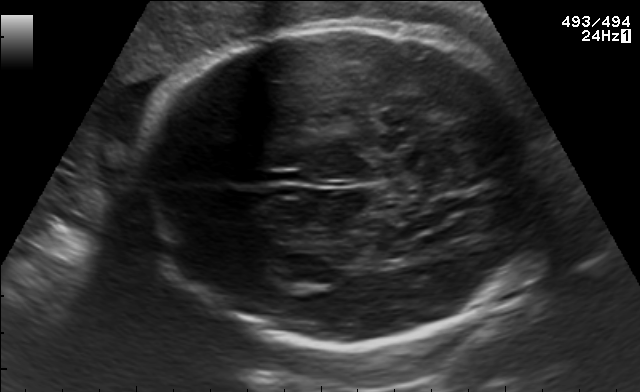
Fetal brain, trans-thalamic plane. Locate the lateral ventricle.

Lateral ventricle: [277,255,331,283]